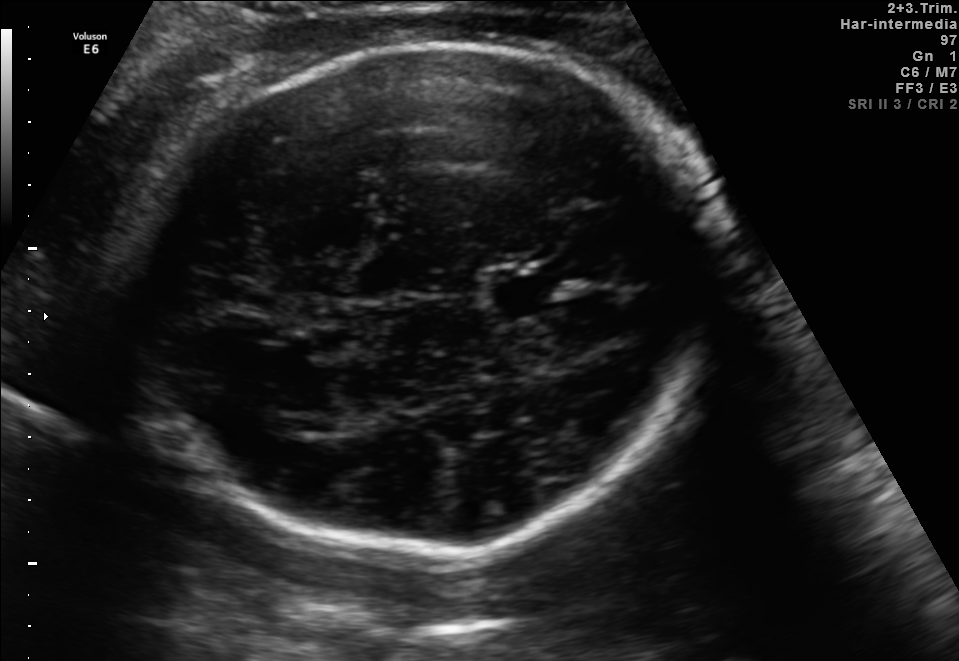
Fetal brain, trans-thalamic plane. Locate the fetal head.

Head: [122,46,715,555]